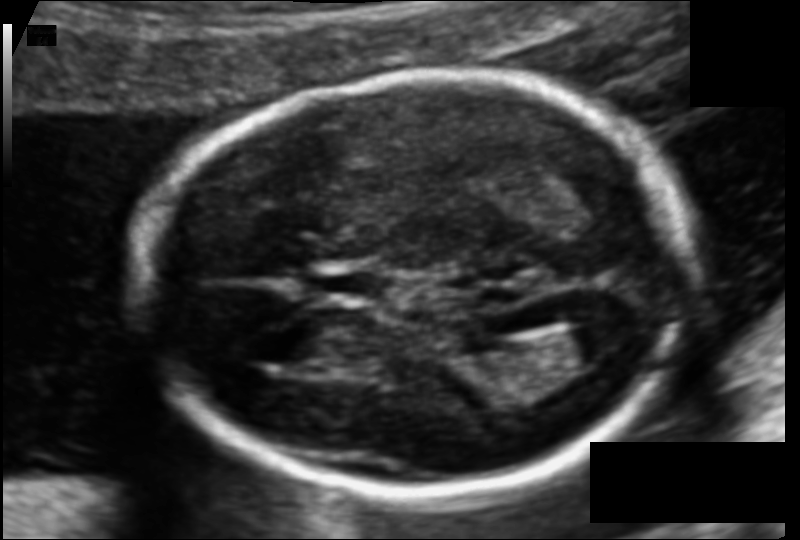
Fetal head ultrasound. Image width: 83.7 mm. Where is the cavum septum pellucidum?

CSP bounding box: [315,270,382,297]